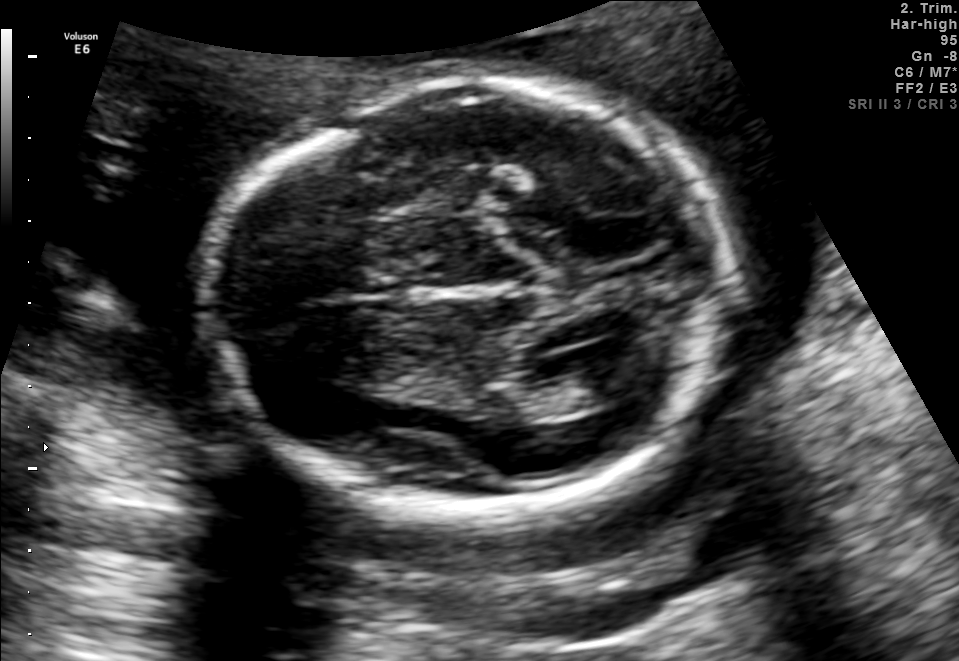
Fetal brain, trans-ventricular plane. Locate the fetal head and, if visible, the cavum septum pellucidum (CSP) and lateral ventricle (LV). Give bounding boxes as [x1,y1,x2,y2].

Head: [202,76,747,515]
Lateral ventricle: [582,356,651,408]